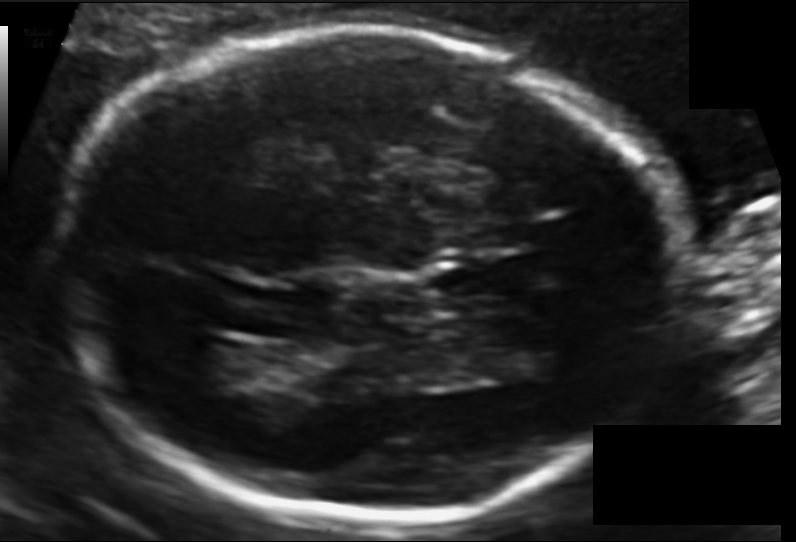
Estimate the fetal head circumference from this 2D ultrasound.

Head circumference: 213.6 mm (image width 95.4 mm).